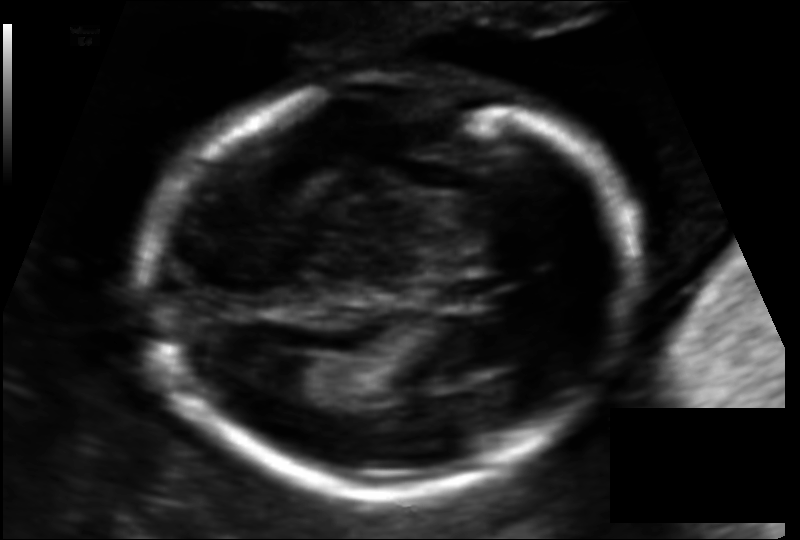
Fetal head ultrasound. Image width: 92.3 mm. Give [x1,y1,x2,y2] bounding boxes for each visible structure among: fetal head, CSP, LV.

Head: [143,76,635,490]
CSP: [430,272,504,314]
Lateral ventricle: [255,352,339,403]